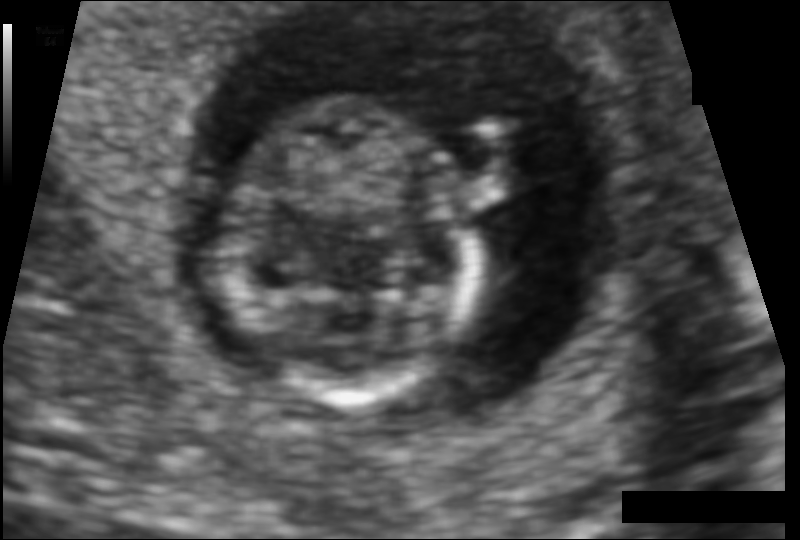
Estimate the fetal head circumference from this 2D ultrasound.

Head circumference: 71.9 mm (image width 63.9 mm).